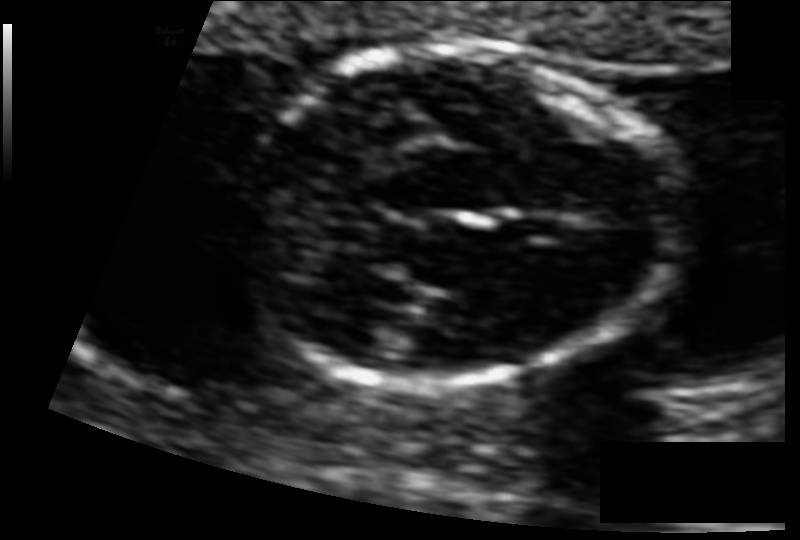
From this fetal ultrasound, estimate the head circumference (image width 58.4 mm).

Head circumference: 92.6 mm.